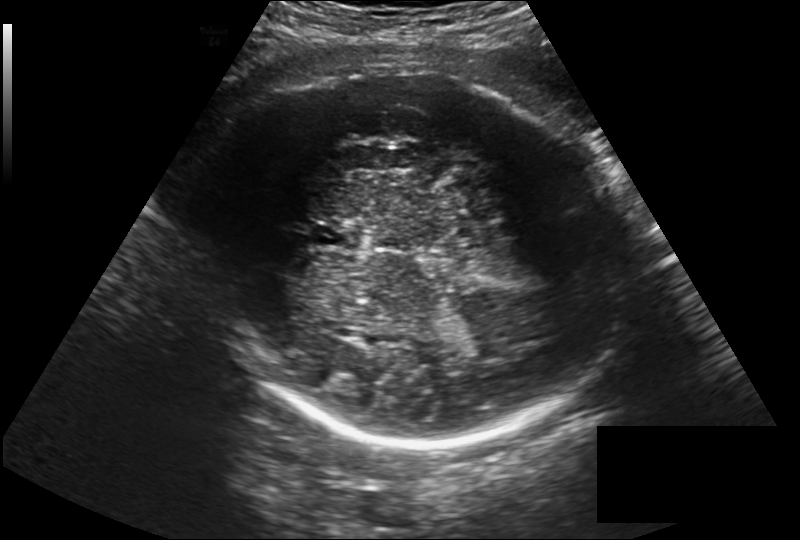
In this fetal head ultrasound, give bounding boxes for the head outline, cavum septum pellucidum (CSP), and lateral ventricle (LV), where visible. Image width: 205.7 mm.

Head: [210,74,626,446]
CSP: [310,220,365,251]